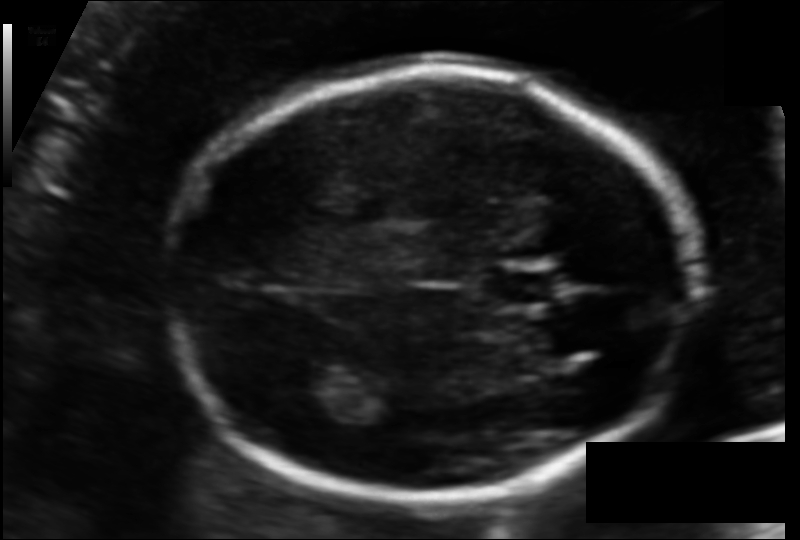
Estimate the fetal head circumference from this 2D ultrasound. Image width: 86.2 mm.

Head circumference: 164.3 mm.